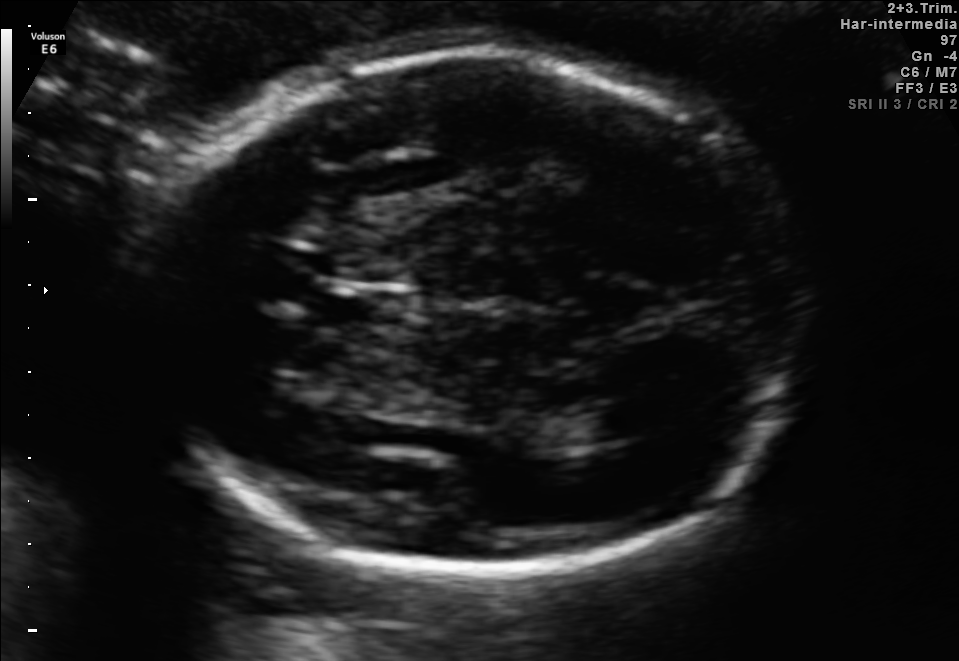
Fetal brain, trans-thalamic plane. Where is the cavum septum pellucidum?

CSP bounding box: [324,293,405,326]